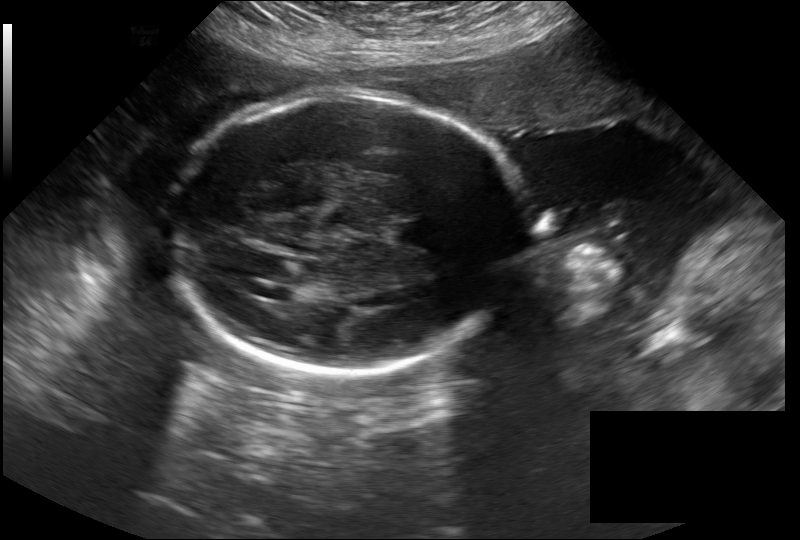
Fetal head ultrasound. Image width: 223.0 mm. Give [x1,y1,x2,y2] bounding boxes for each visible structure among: fetal head, CSP, LV.

Head: [167,92,523,374]